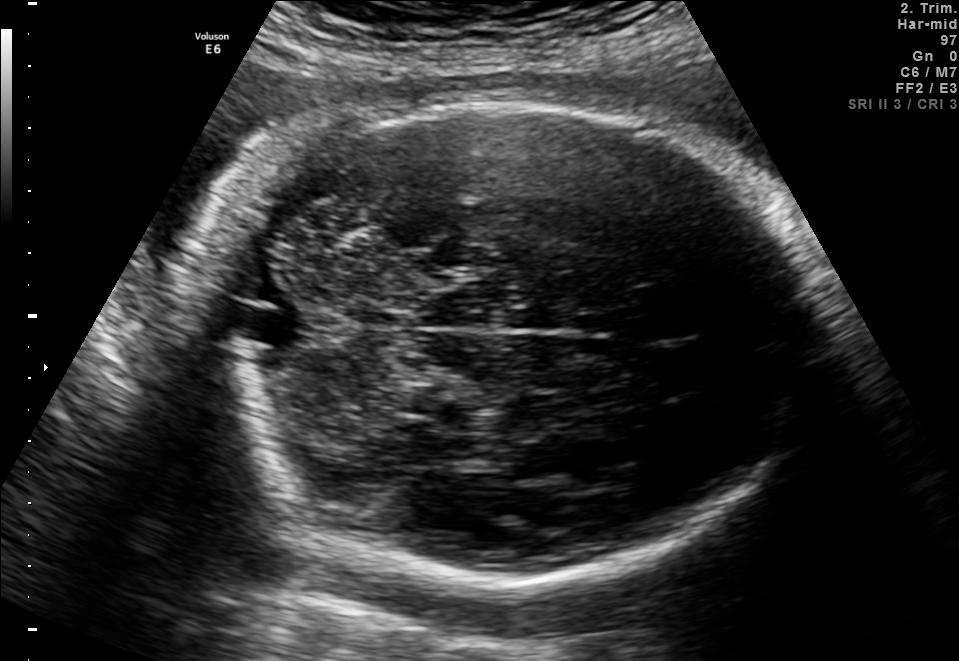
In this fetal brain, trans-cerebellum plane, give bounding boxes for the head outline, cavum septum pellucidum (CSP), and lateral ventricle (LV), where visible.

Head: [179,99,816,576]